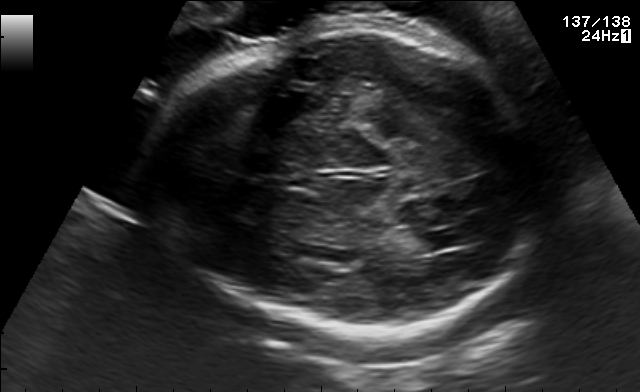
Fetal brain, trans-thalamic plane. Locate the fetal head.

Head: [151,24,539,342]